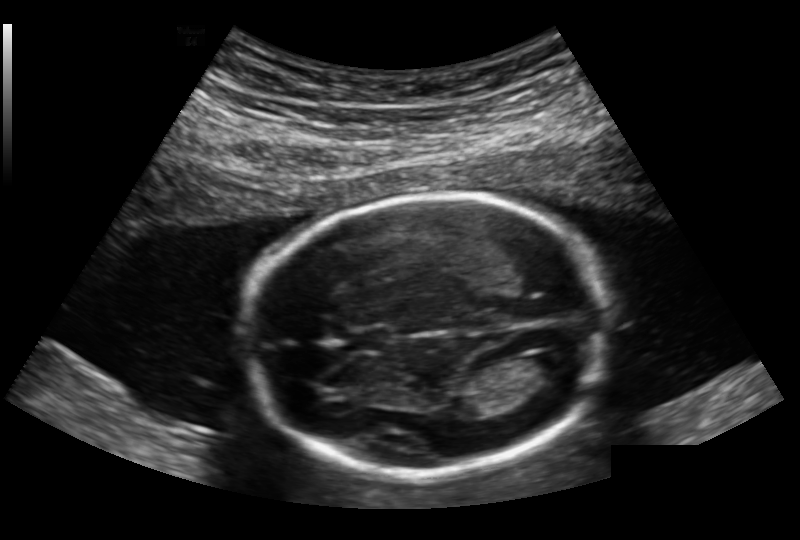
In this fetal head ultrasound, give the bounding box of the cavum septum pellucidum. Image width: 134.4 mm.

[349,326,394,354]